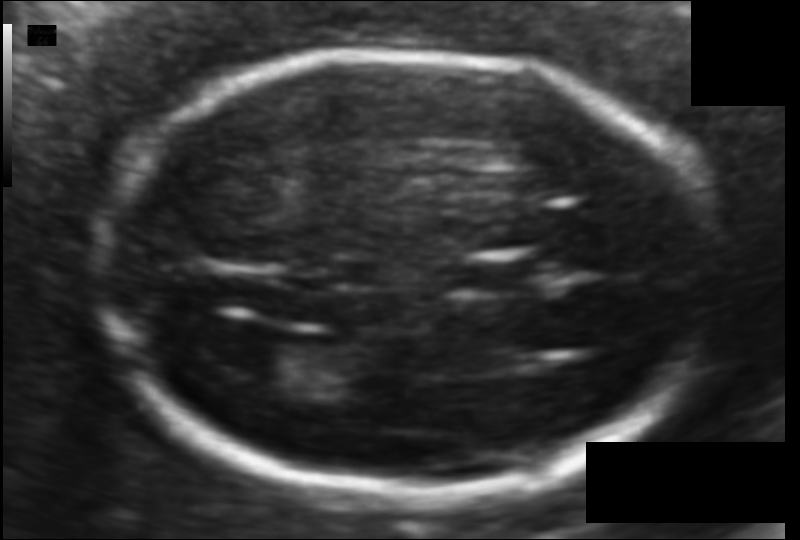
Fetal head ultrasound. Image width: 75.4 mm. Where is the lateral ventricle?

Lateral ventricle bounding box: [222,337,312,390]